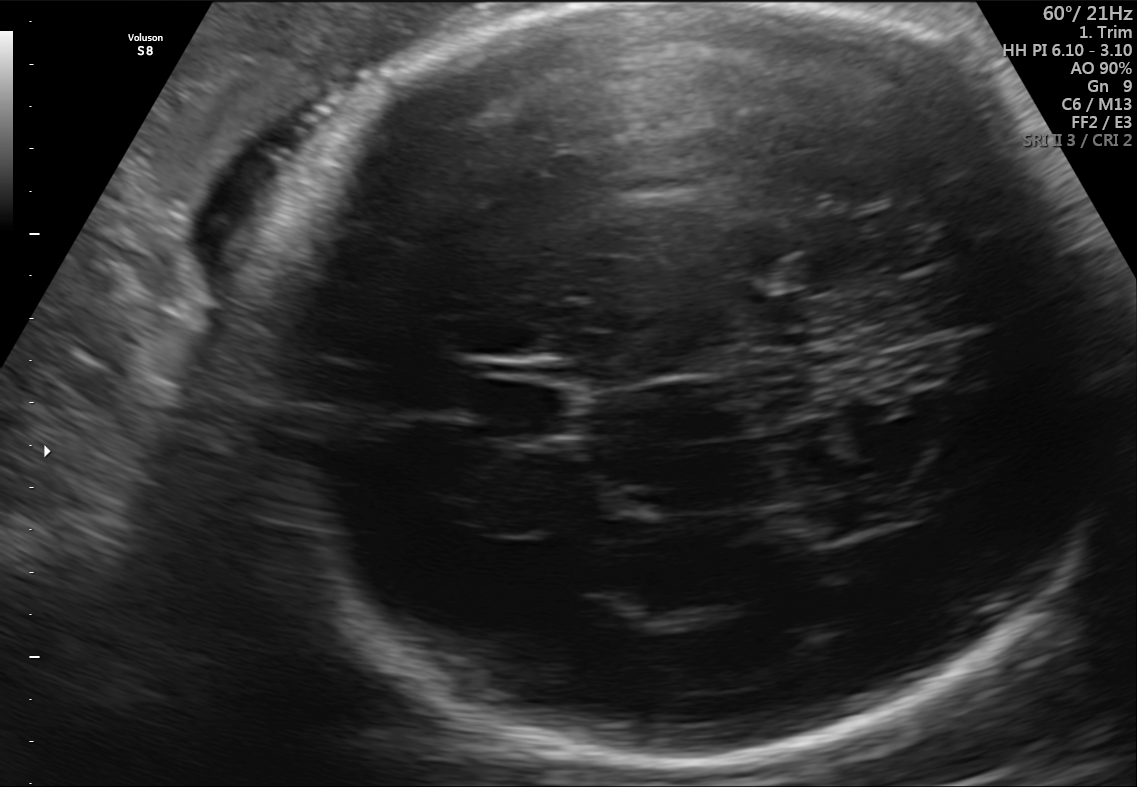
In this fetal brain, trans-thalamic plane, give the bounding box of the lateral ventricle.

[798,489,889,547]